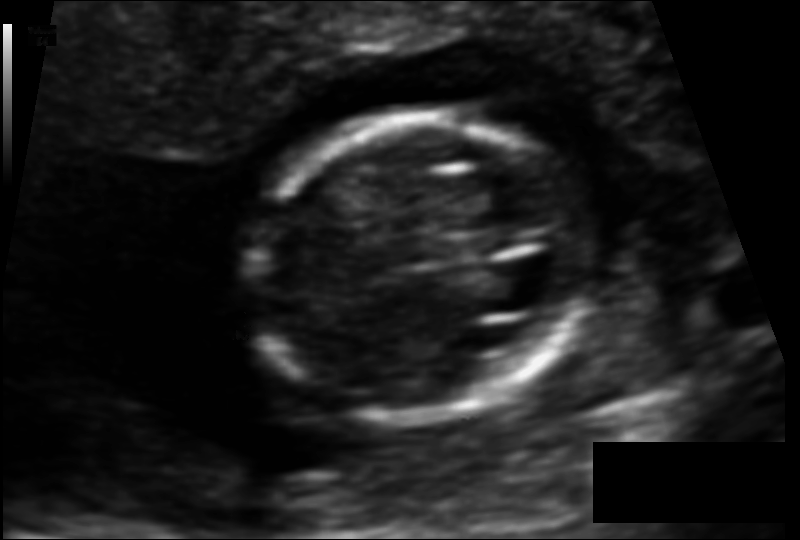
Estimate the fetal head circumference from this 2D ultrasound.

Head circumference: 95.6 mm (image width 73.5 mm).